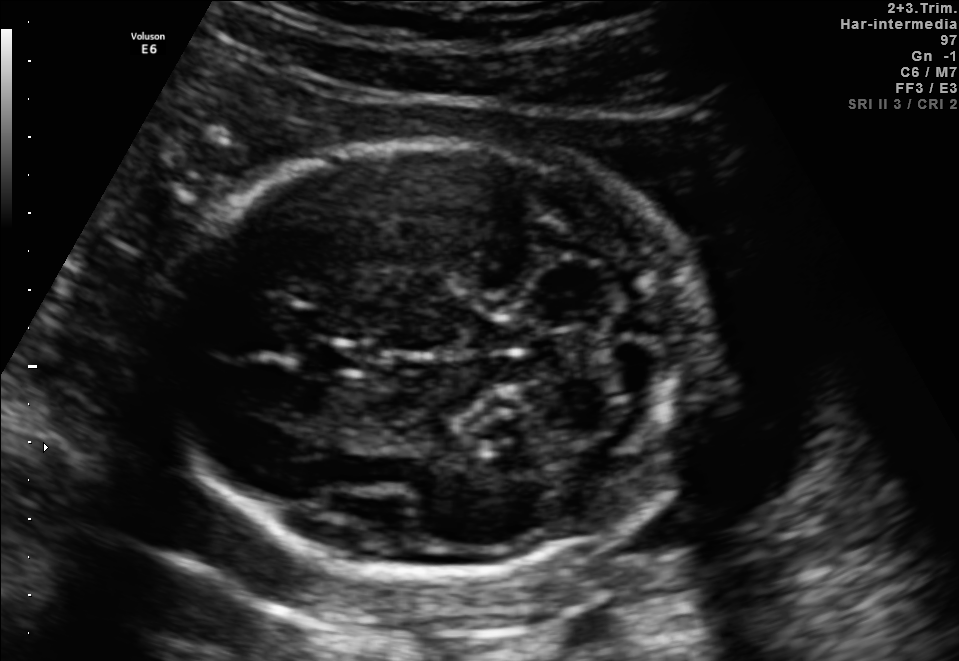
Fetal brain, trans-cerebellum plane. Locate the fetal head.

Head: [163,141,712,570]